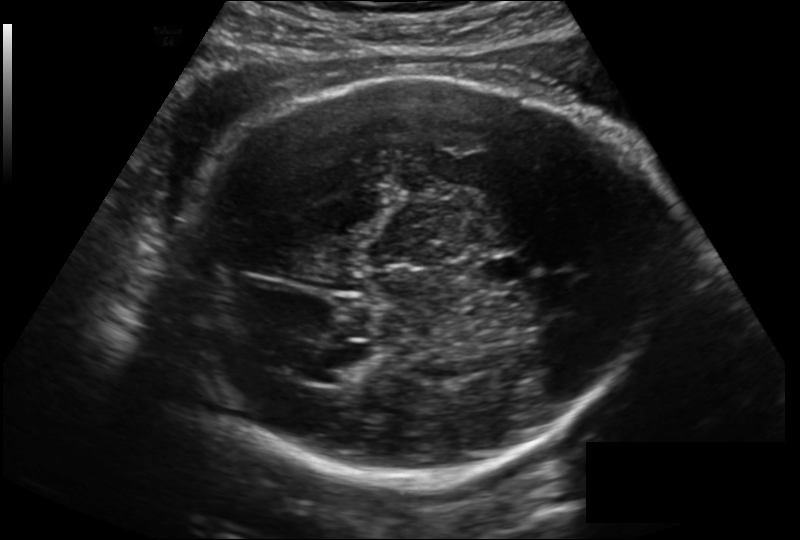
Estimate the fetal head circumference from this 2D ultrasound.

Head circumference: 281.7 mm (image width 159.3 mm).